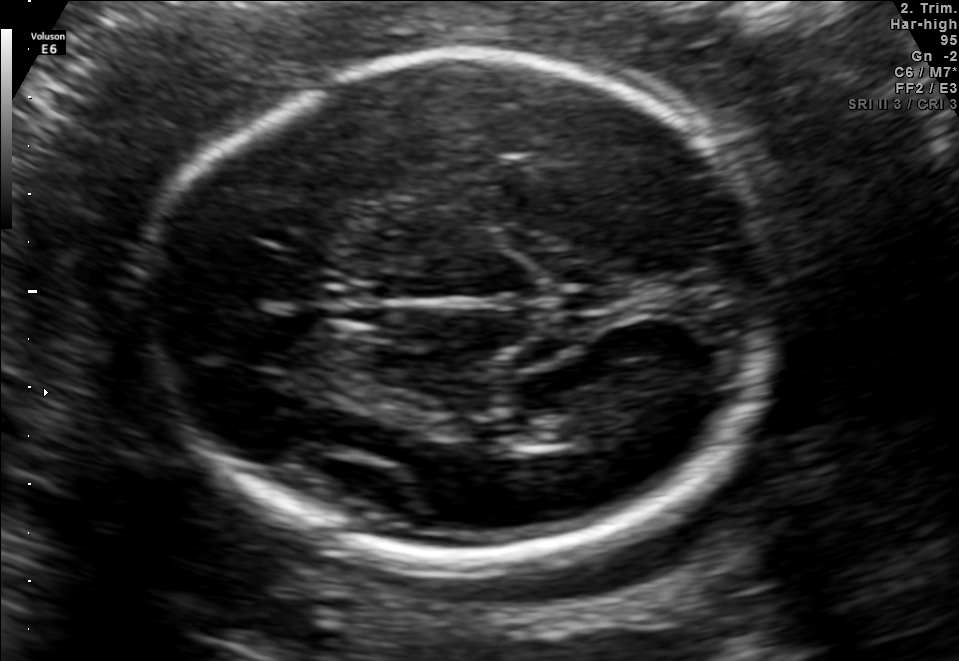
In this fetal brain, trans-thalamic plane, give the bounding box of the lateral ventricle.

[514,408,581,447]